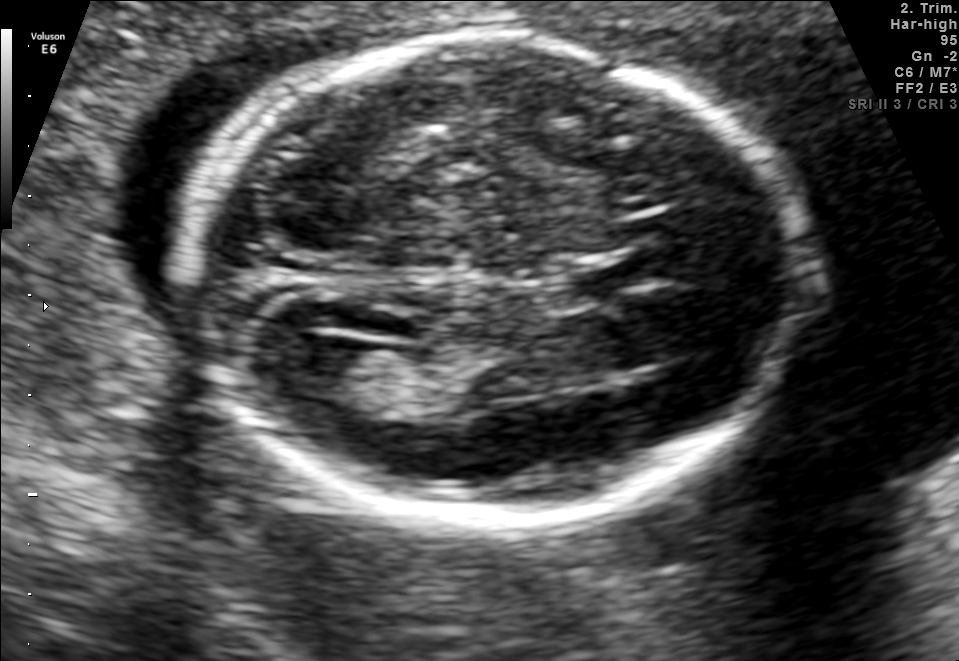
Fetal brain, trans-ventricular plane. Locate the lateral ventricle.

Lateral ventricle: [264,326,377,409]